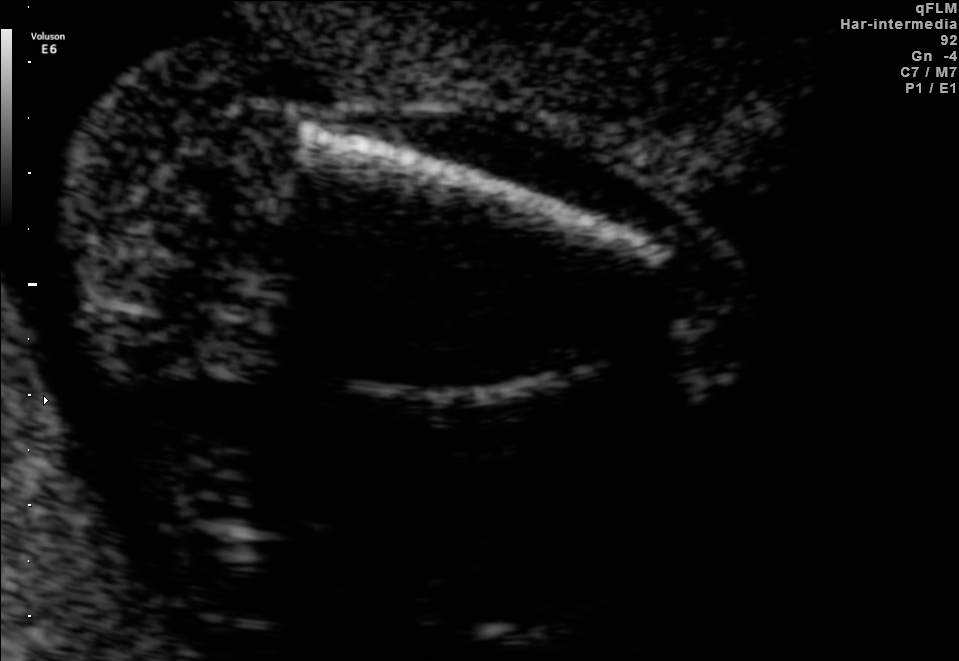
Which standard ultrasound plane is shown: fetal abdomen, fetal brain, fetal femur, fetal thorax, maternal cervix, or other? If it's fetal brain and one of the three standard brain planes (trans-thalamic, trans-cerebellum, trans-ventricular), name which.

Fetal femur